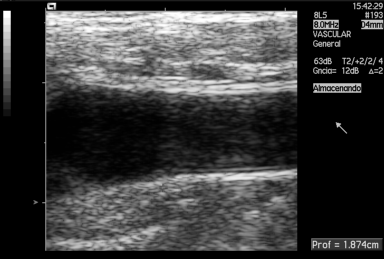
Which standard ultrasound plane is shown: fetal abdomen, fetal brain, fetal femur, fetal thorax, maternal cervix, or other? If it's fetal brain and one of the three standard brain planes (trans-thalamic, trans-cerebellum, trans-ventricular), name which.

Other